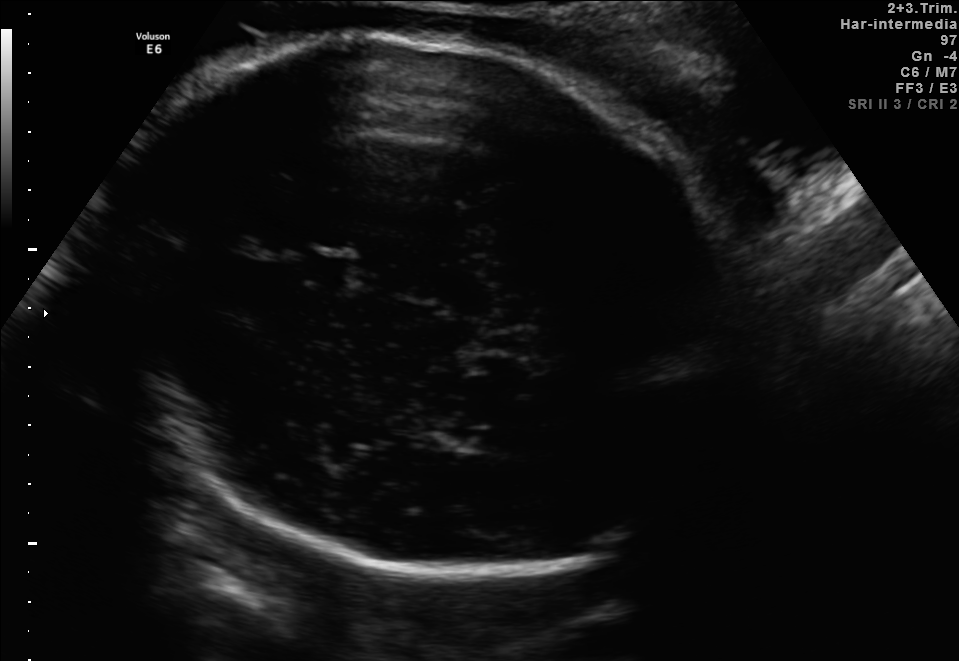
Fetal brain, trans-thalamic plane. Where is the cavum septum pellucidum?

CSP bounding box: [307,254,347,286]